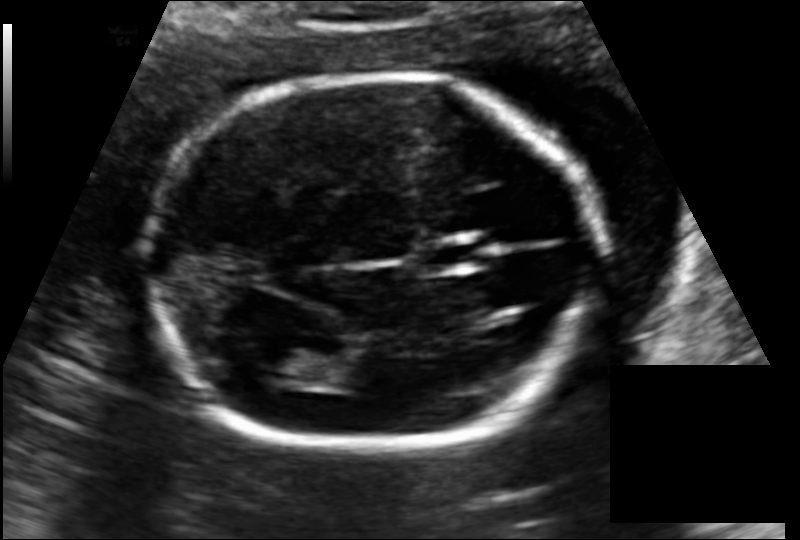
Fetal head ultrasound. Image width: 101.6 mm. Locate the fetal head.

Head: [148,74,603,453]